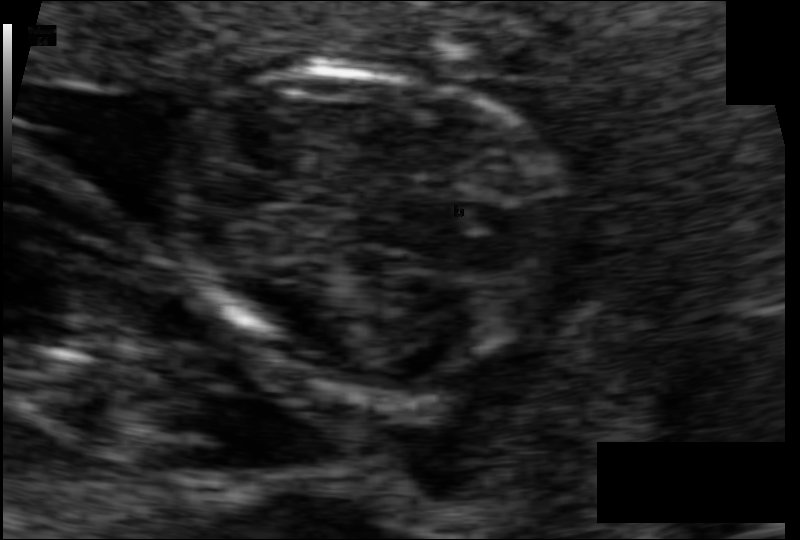
What is the fetal head circumference? Image width is 48.5 mm.

71.9 mm